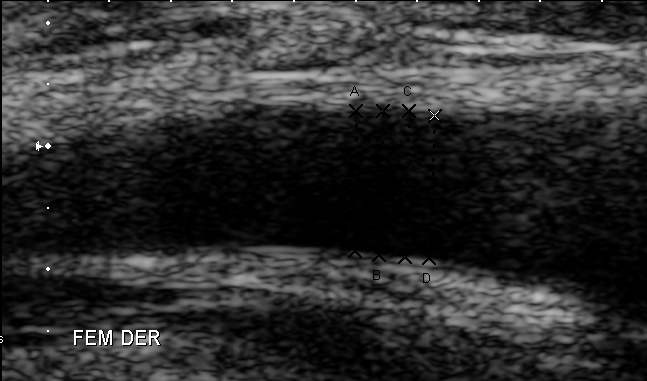
Which standard ultrasound plane is shown: fetal abdomen, fetal brain, fetal femur, fetal thorax, maternal cervix, or other? If it's fetal brain and one of the three standard brain planes (trans-thalamic, trans-cerebellum, trans-ventricular), name which.

Other